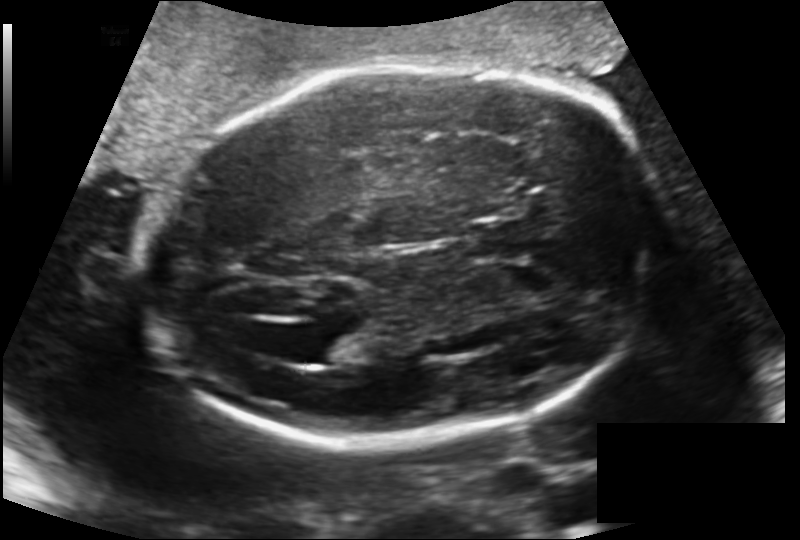
Fetal head ultrasound. Image width: 136.0 mm. Where is the cavum septum pellucidum?

CSP bounding box: [467,216,534,262]